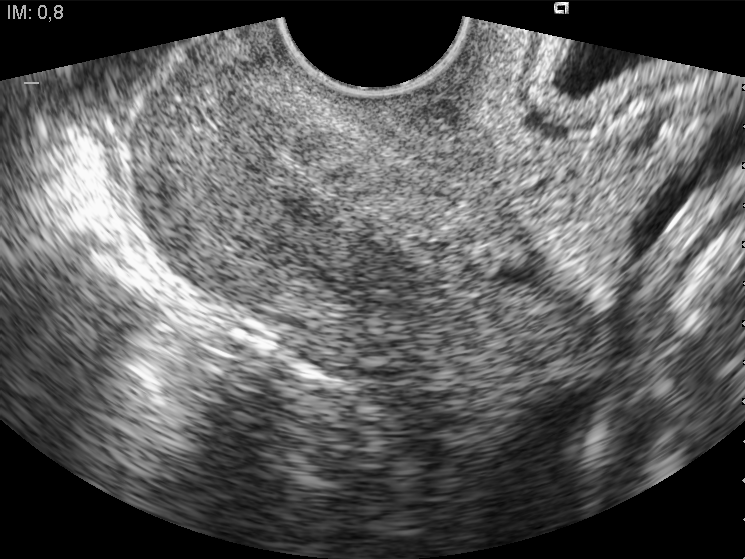
Which standard ultrasound plane is shown: fetal abdomen, fetal brain, fetal femur, fetal thorax, maternal cervix, or other? If it's fetal brain and one of the three standard brain planes (trans-thalamic, trans-cerebellum, trans-ventricular), name which.

Maternal cervix